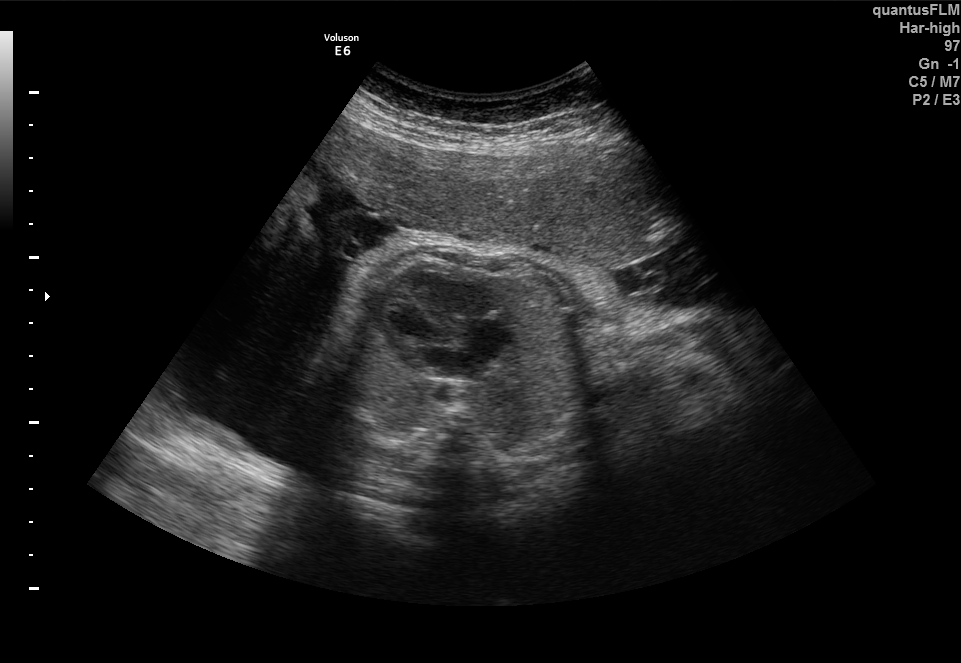
This is a 2D ultrasound frame. Does it show fetal abdomen, fetal brain, fetal femur, fetal thorax, maternal cervix, or other? If it's fetal brain and one of the three standard brain planes (trans-thalamic, trans-cerebellum, trans-ventricular), name which.

Fetal thorax